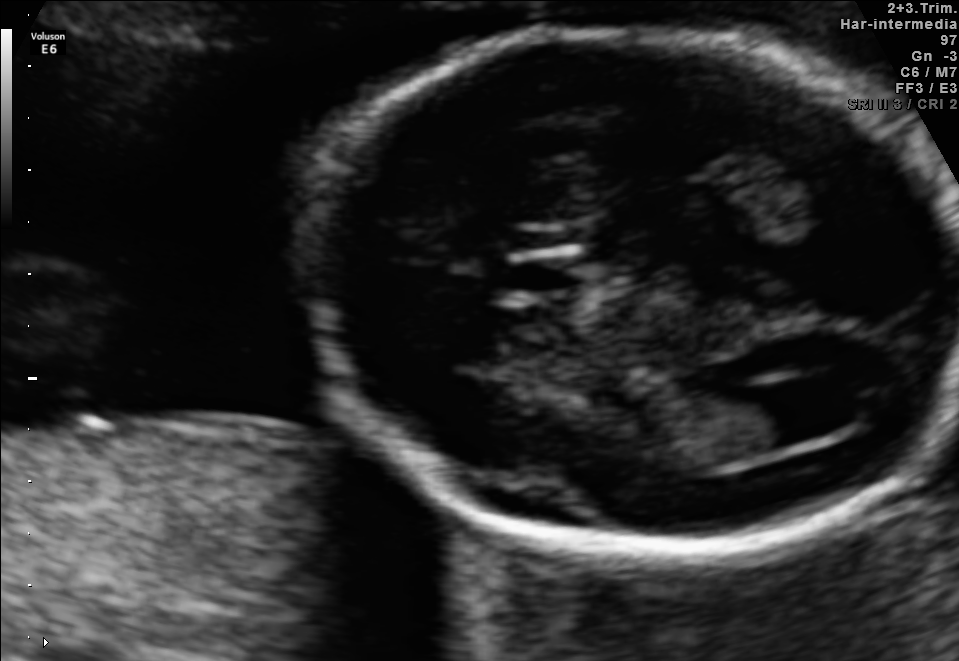
In this fetal brain, trans-ventricular plane, give bounding boxes for the head outline, cavum septum pellucidum (CSP), and lateral ventricle (LV), where visible.

Head: [293,27,958,556]
CSP: [513,262,587,299]
Lateral ventricle: [749,367,854,452]